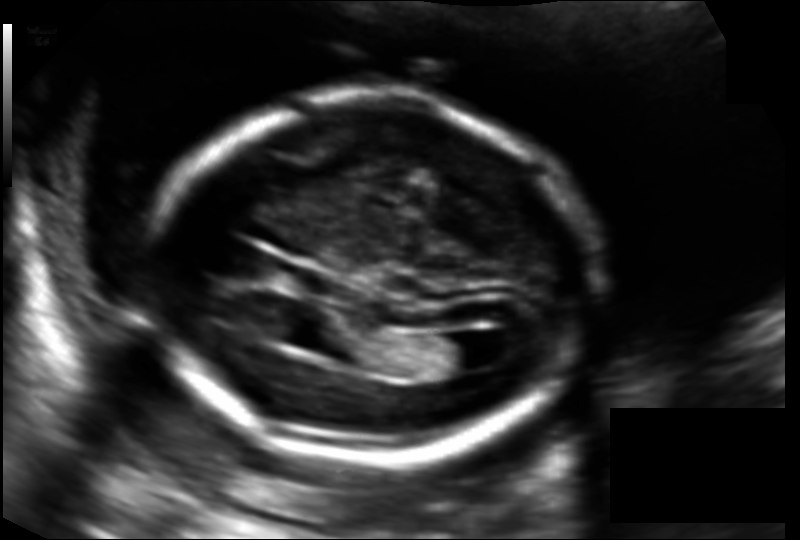
In this fetal head ultrasound, give the bounding box of the cavum septum pellucidum. Image width: 104.2 mm.

[277,258,336,300]